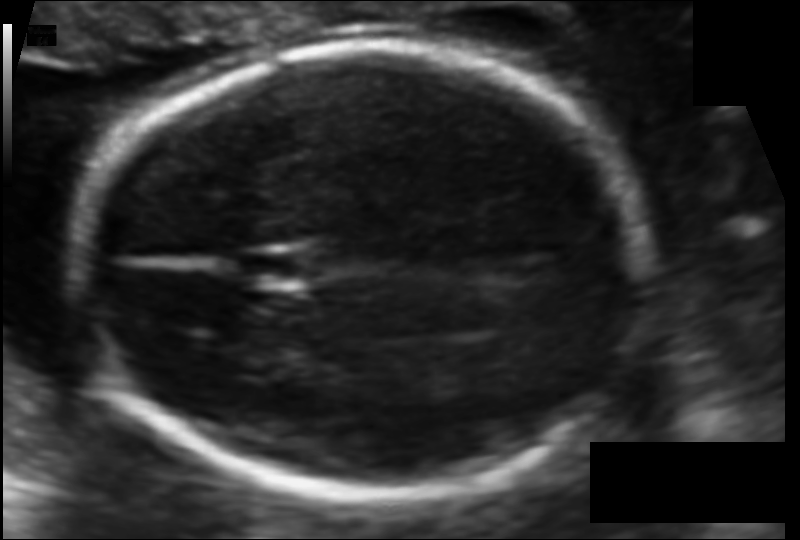
Estimate the fetal head circumference from this 2D ultrasound. Image width: 84.8 mm.

Head circumference: 178.5 mm.